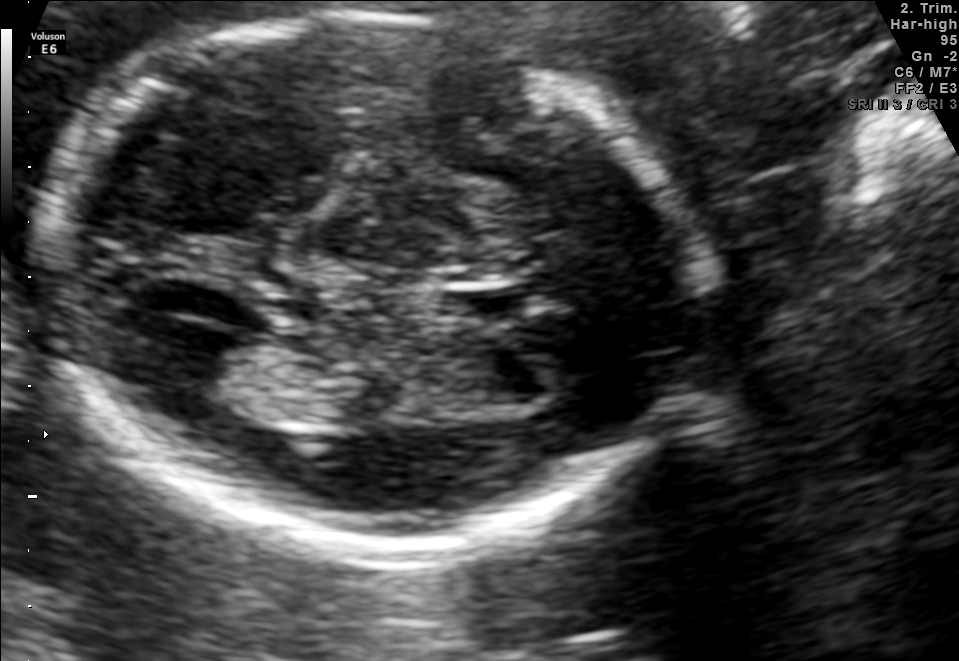
Fetal brain, trans-thalamic plane. Locate the fetal head and, if visible, the cavum septum pellucidum (CSP) and lateral ventricle (LV). Give bounding boxes as [x1,y1,x2,y2].

Head: [38,17,703,550]
CSP: [450,283,542,319]
Lateral ventricle: [150,320,276,418]